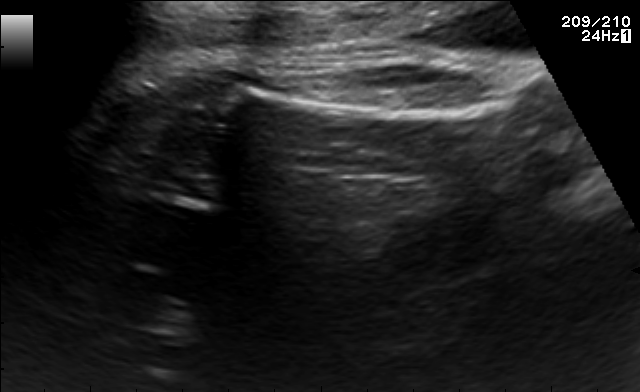
This is a 2D ultrasound frame. Does it show fetal abdomen, fetal brain, fetal femur, fetal thorax, maternal cervix, or other? If it's fetal brain and one of the three standard brain planes (trans-thalamic, trans-cerebellum, trans-ventricular), name which.

Fetal femur